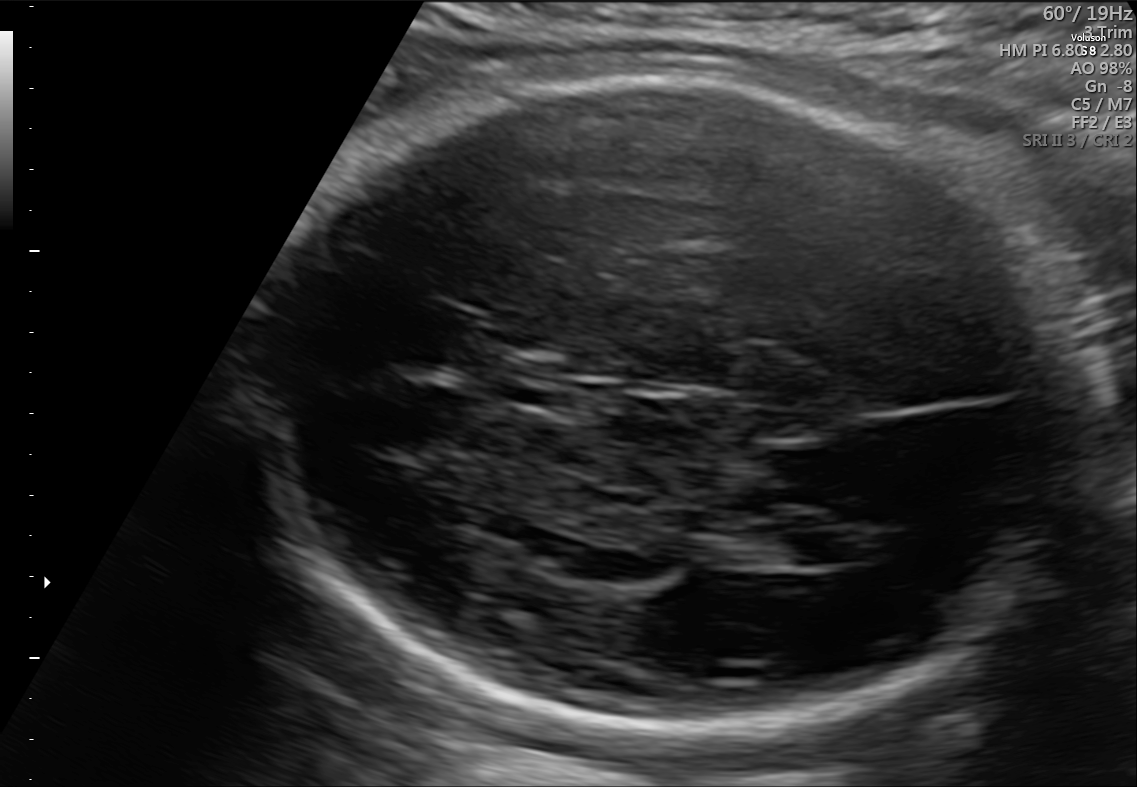
In this fetal brain, trans-ventricular plane, give the bounding box of the cavum septum pellucidum.

[494,355,583,413]